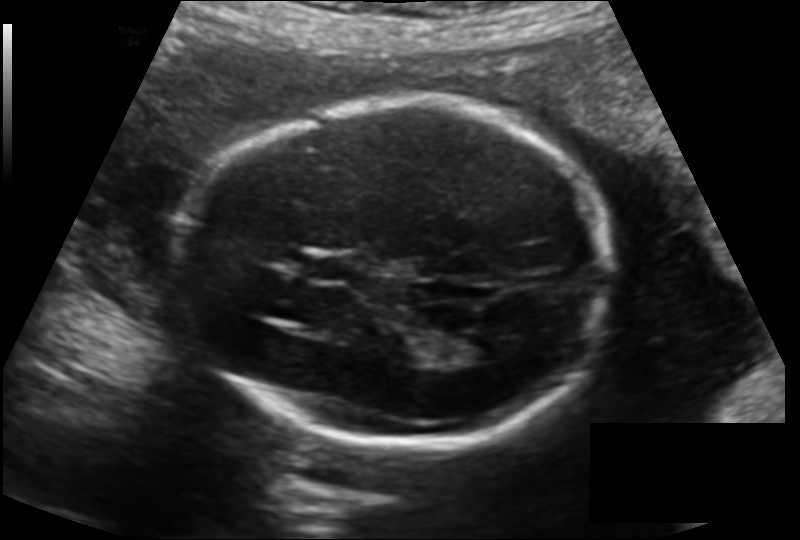
Fetal head ultrasound. Image width: 115.3 mm. Locate the fetal head and, if visible, the cavum septum pellucidum (CSP) and lateral ventricle (LV). Give bounding boxes as [x1,y1,x2,y2].

Head: [177,101,610,444]
CSP: [309,256,362,282]
Lateral ventricle: [446,329,504,366]